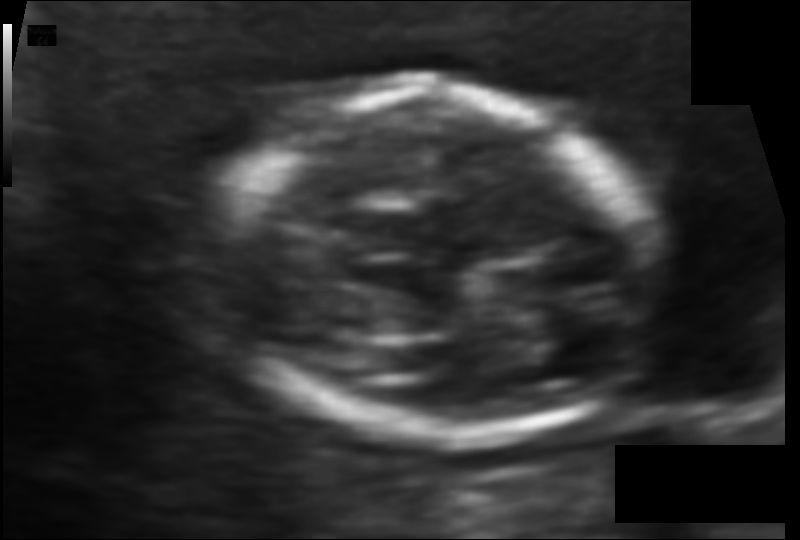
Fetal head ultrasound. Image width: 66.1 mm. Locate the fetal head and, if visible, the cavum septum pellucidum (CSP) and lateral ventricle (LV). Give bounding boxes as [x1,y1,x2,y2].

Head: [200,87,657,441]